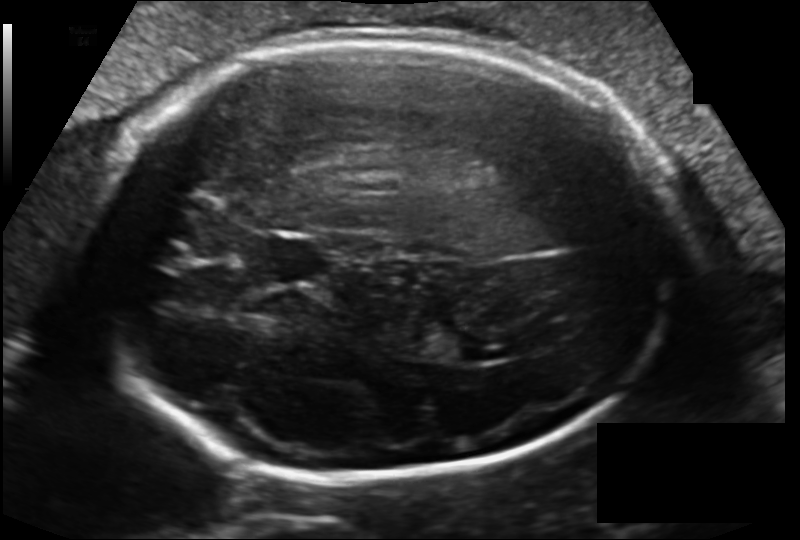
Measure the fetal head circumference shown in this ultrasound image. Image width: 129.6 mm.

Head circumference: 270.5 mm.